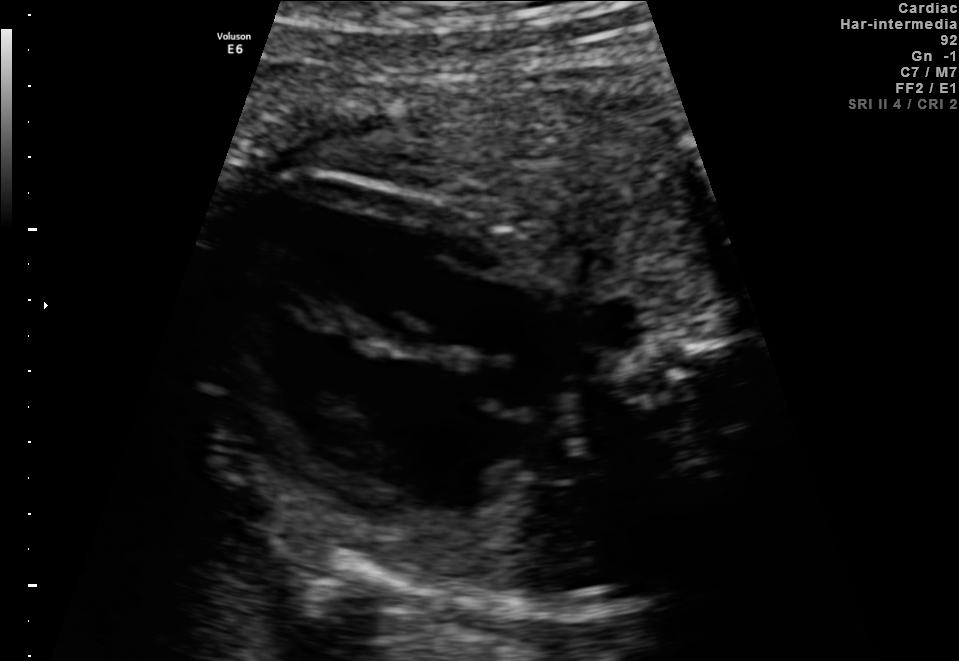
Classify this ultrasound image as one of these — fetal abdomen, fetal brain, fetal femur, fetal thorax, maternal cervix, or other. If it's fetal brain and one of the three standard brain planes (trans-thalamic, trans-cerebellum, trans-ventricular), name which.

Fetal thorax